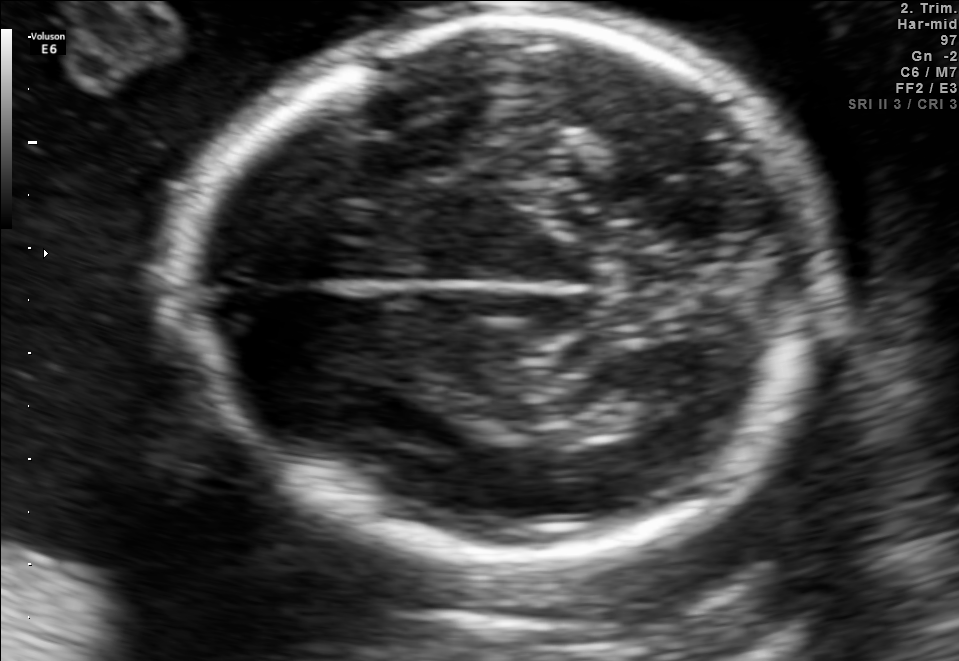
Classify this ultrasound image as one of these — fetal abdomen, fetal brain, fetal femur, fetal thorax, maternal cervix, or other. If it's fetal brain and one of the three standard brain planes (trans-thalamic, trans-cerebellum, trans-ventricular), name which.

Fetal brain (trans-thalamic plane)